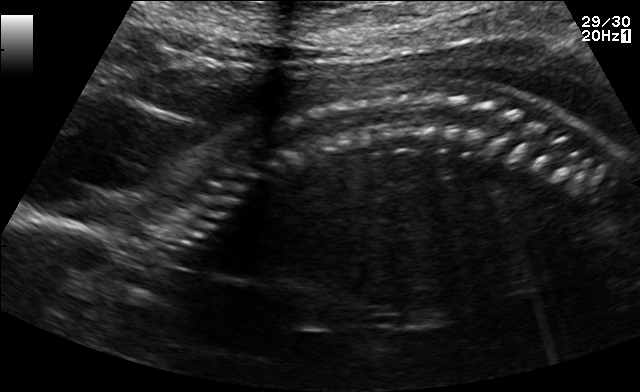
Identify the standard plane in this ultrasound image: fetal abdomen, fetal brain, fetal femur, fetal thorax, maternal cervix, or other. If it's fetal brain and one of the three standard brain planes (trans-thalamic, trans-cerebellum, trans-ventricular), name which.

Other